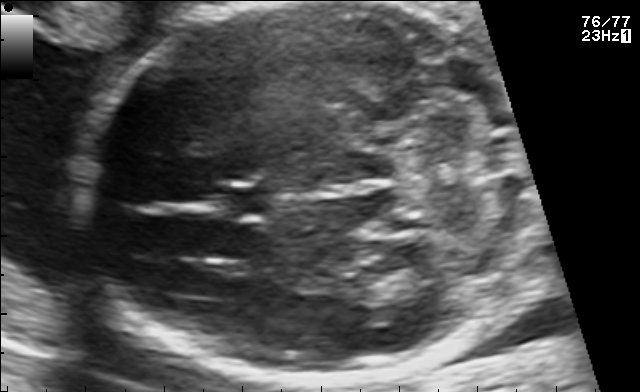
Fetal brain, trans-cerebellum plane. Locate the fetal head and, if visible, the cavum septum pellucidum (CSP) and lateral ventricle (LV). Give bounding boxes as [x1,y1,x2,y2].

Head: [80,3,527,382]
CSP: [223,182,280,221]